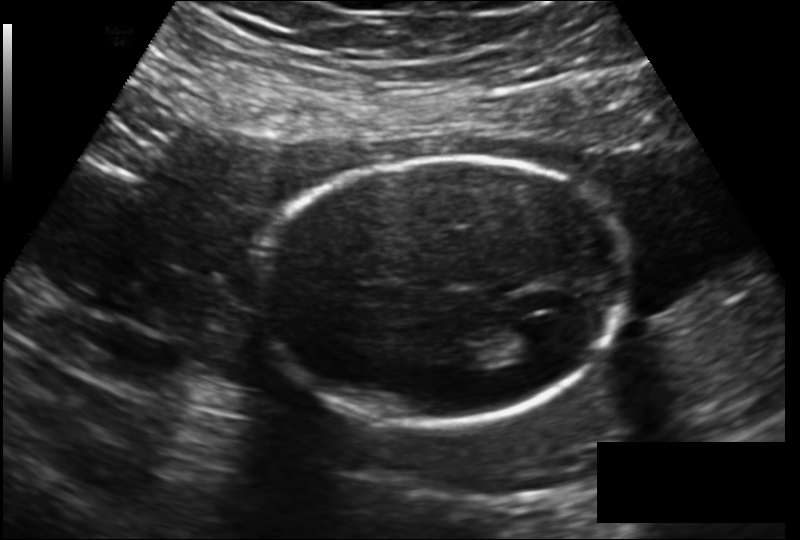
In this fetal head ultrasound, give the bounding box of the lateral ventricle. Image width: 137.8 mm.

[501,323,552,360]